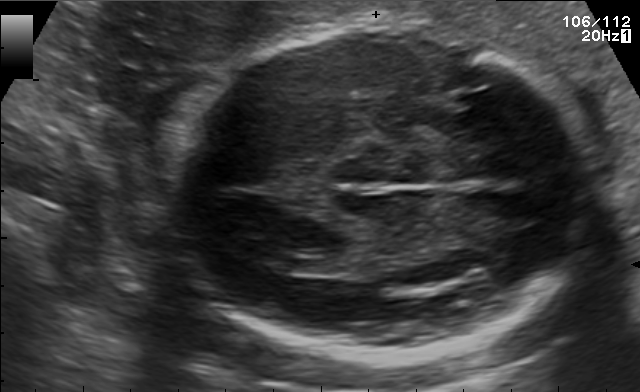
In this fetal brain, trans-ventricular plane, give the bounding box of the lateral ventricle.

[270,255,306,274]